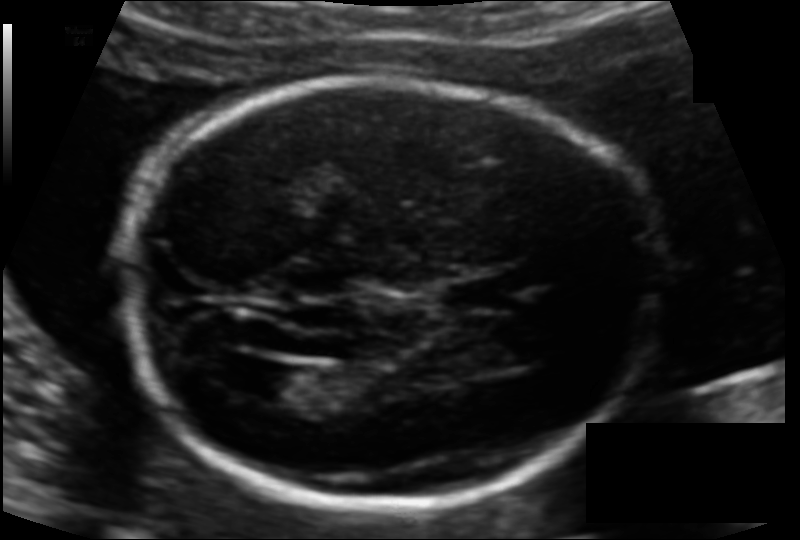
Fetal head ultrasound. Image width: 90.3 mm. Locate the fetal head and, if visible, the cavum septum pellucidum (CSP) and lateral ventricle (LV). Give bounding boxes as [x1,y1,x2,y2].

Head: [121,80,662,506]
CSP: [435,278,505,313]
Lateral ventricle: [249,359,324,409]